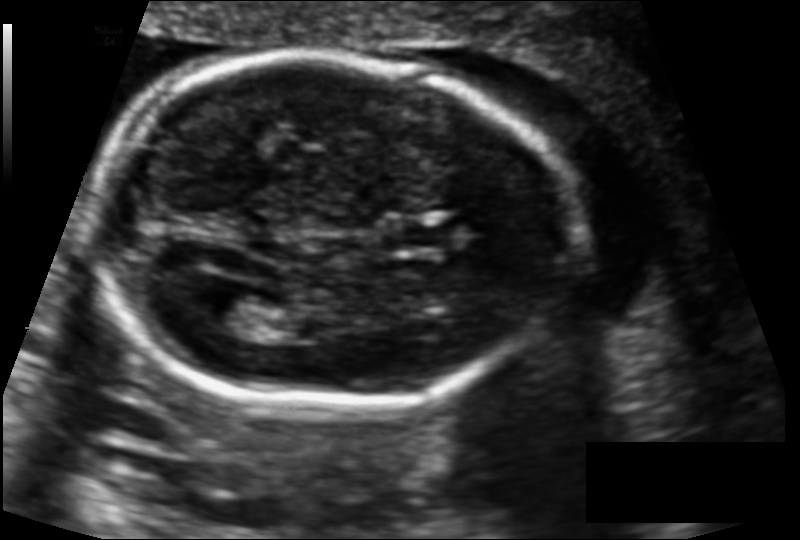
Fetal head ultrasound. Image width: 97.4 mm. Where is the fetal head?

Head bounding box: [91,55,576,407]